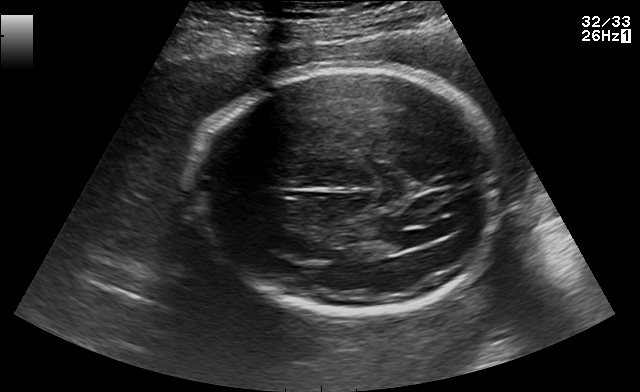
Fetal brain, trans-ventricular plane. Give [x1,y1,x2,y2] bounding boxes for each visible structure among: fetal head, CSP, LV.

Head: [191,63,507,320]
Lateral ventricle: [382,217,440,255]